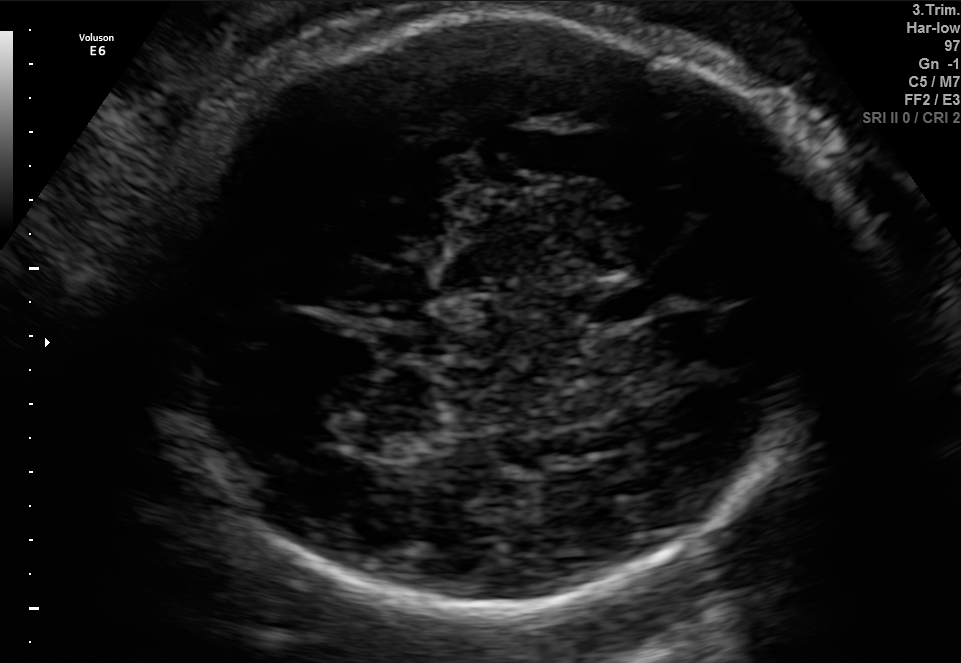
In this fetal brain, trans-thalamic plane, give bounding boxes for the head outline, cavum septum pellucidum (CSP), and lateral ventricle (LV), where visible.

Head: [149,12,836,609]
CSP: [578,281,657,336]